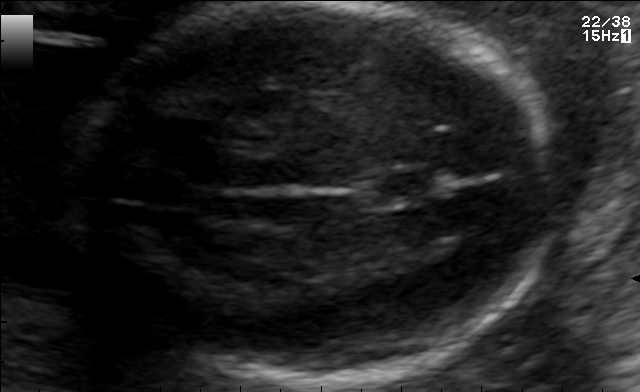
Fetal brain, trans-thalamic plane. Where is the cavum septum pellucidum?

CSP bounding box: [365,166,442,206]